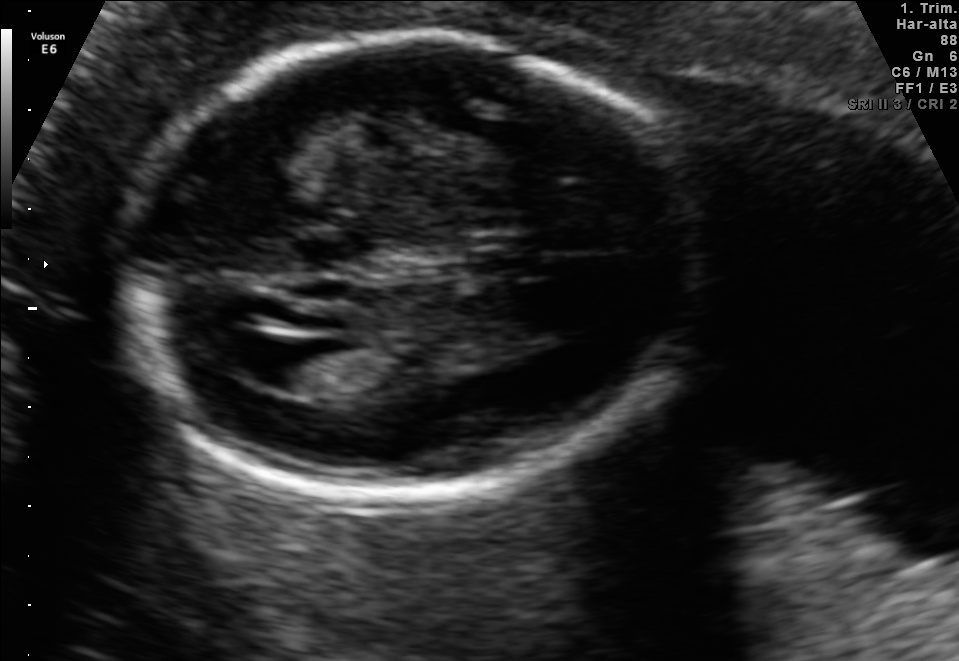
Fetal brain, trans-ventricular plane. Locate the fetal head.

Head: [104,29,725,514]